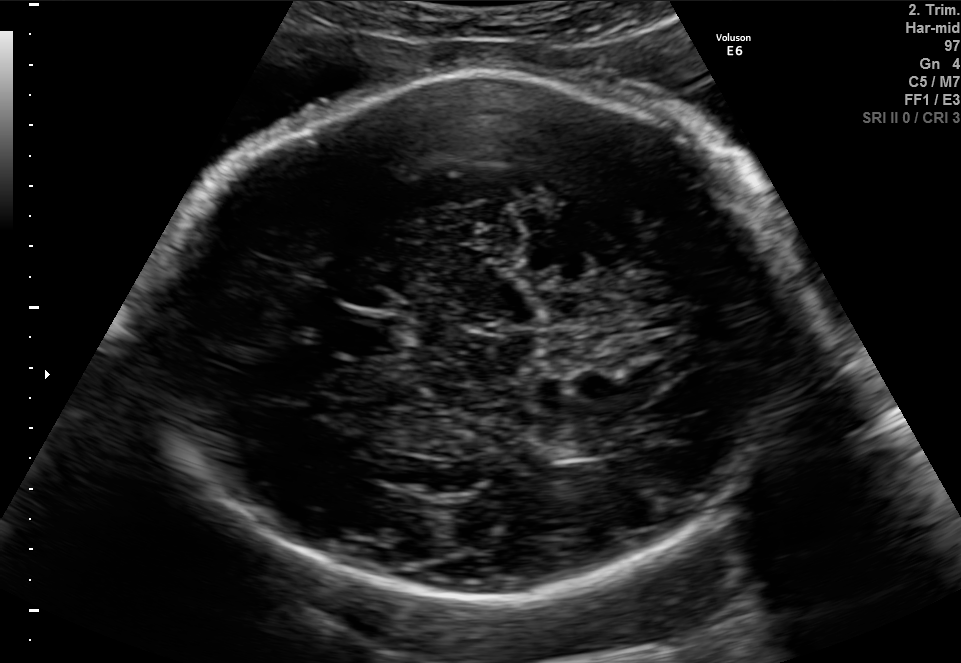
In this fetal brain, trans-thalamic plane, give bounding boxes for the head outline, cavum septum pellucidum (CSP), and lateral ventricle (LV), where visible.

Head: [153,71,814,594]
CSP: [341,314,397,355]
Lateral ventricle: [551,434,606,461]